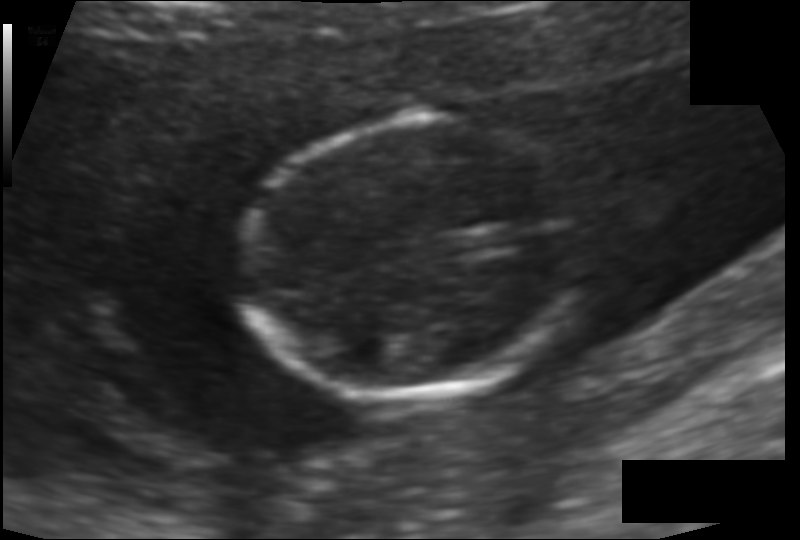
In this fetal head ultrasound, give the bounding box of the fetal head. Image width: 77.6 mm.

[246,118,586,396]